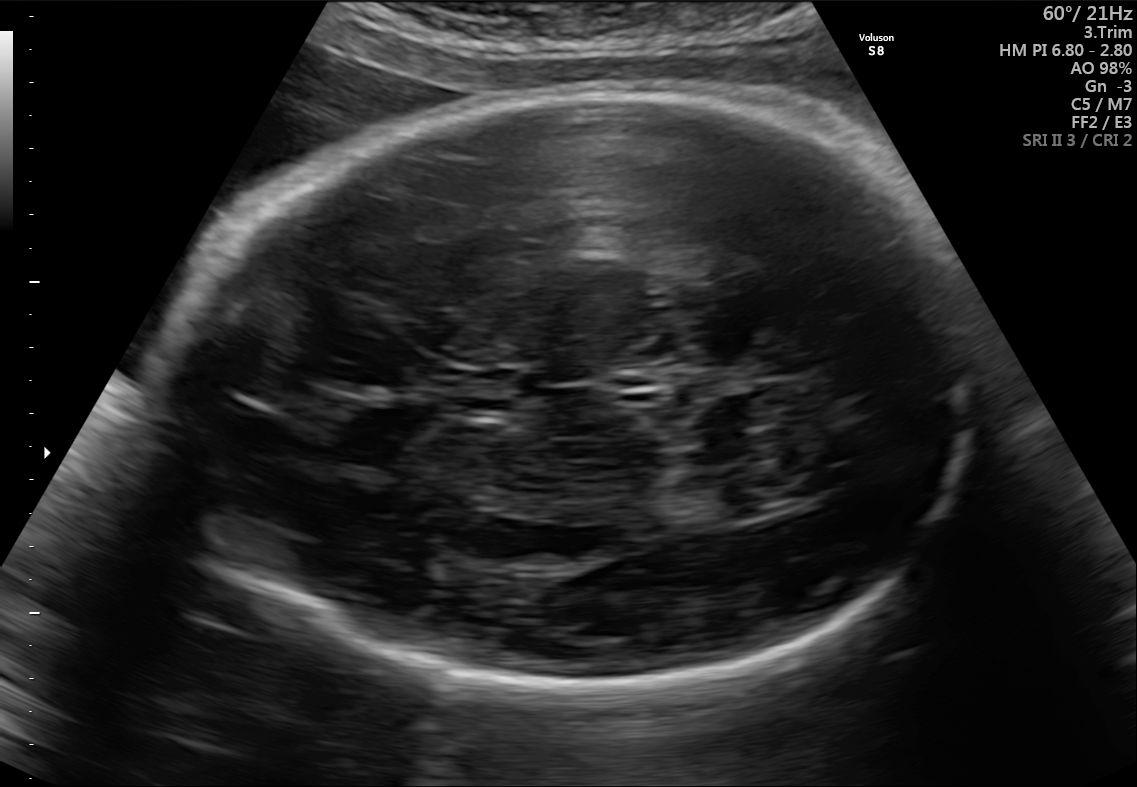
In this fetal brain, trans-thalamic plane, give bounding boxes for the head outline, cavum septum pellucidum (CSP), and lateral ventricle (LV), where visible.

Head: [161,94,978,705]